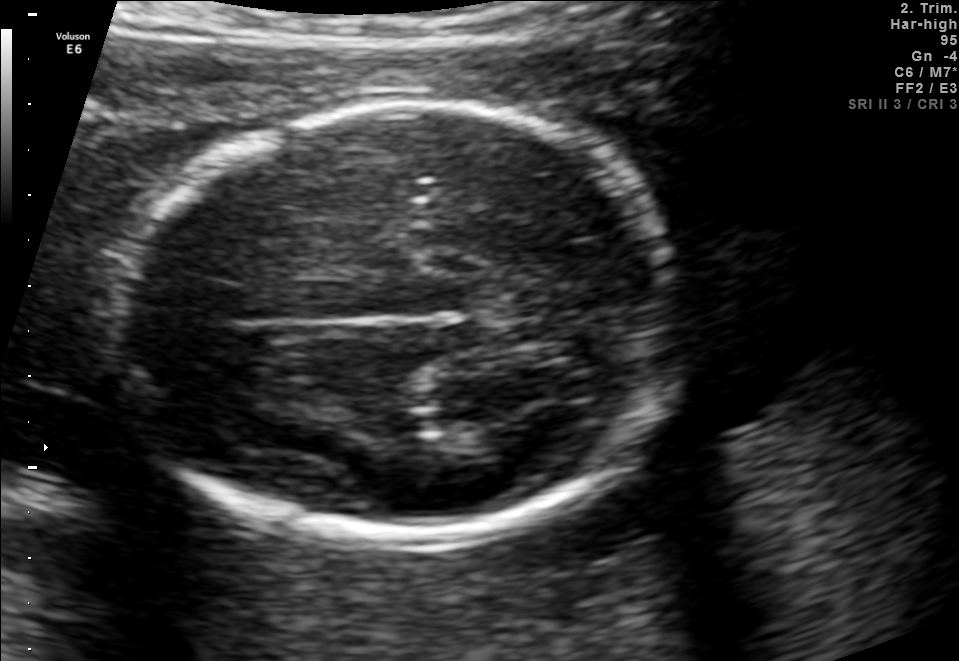
Fetal brain, trans-thalamic plane. Locate the fetal head.

Head: [115,107,678,540]